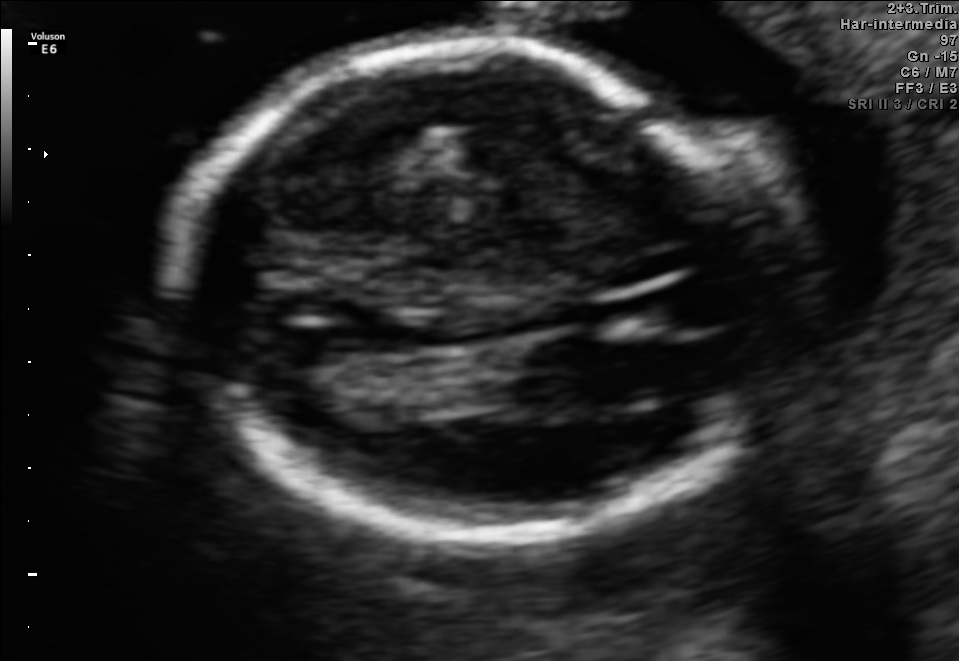
Classify this ultrasound image as one of these — fetal abdomen, fetal brain, fetal femur, fetal thorax, maternal cervix, or other. If it's fetal brain and one of the three standard brain planes (trans-thalamic, trans-cerebellum, trans-ventricular), name which.

Fetal brain (trans-thalamic plane)